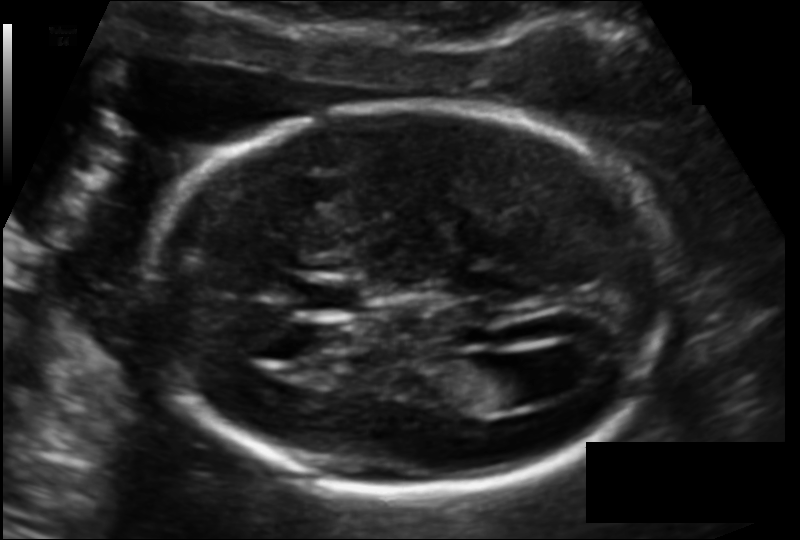
Fetal head ultrasound. Image width: 94.5 mm. Locate the fetal head.

Head: [147,105,668,491]